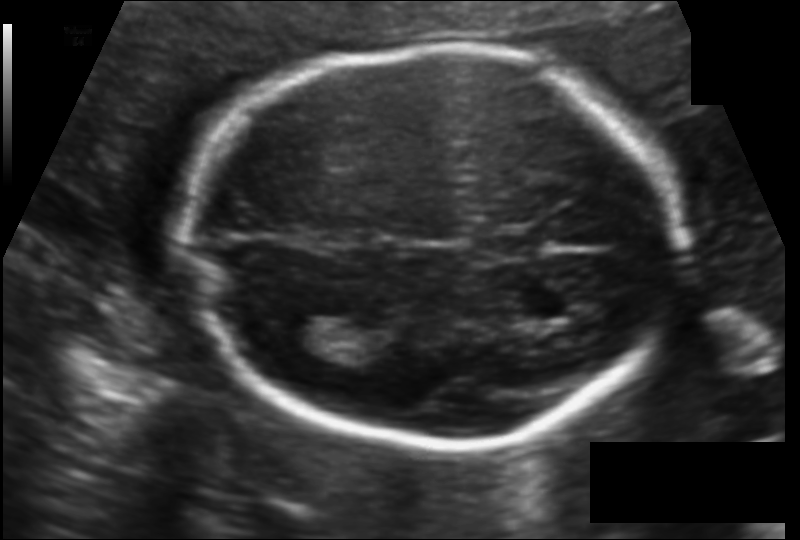
Fetal head ultrasound. Image width: 99.4 mm. Locate the fetal head.

Head: [188,47,681,444]